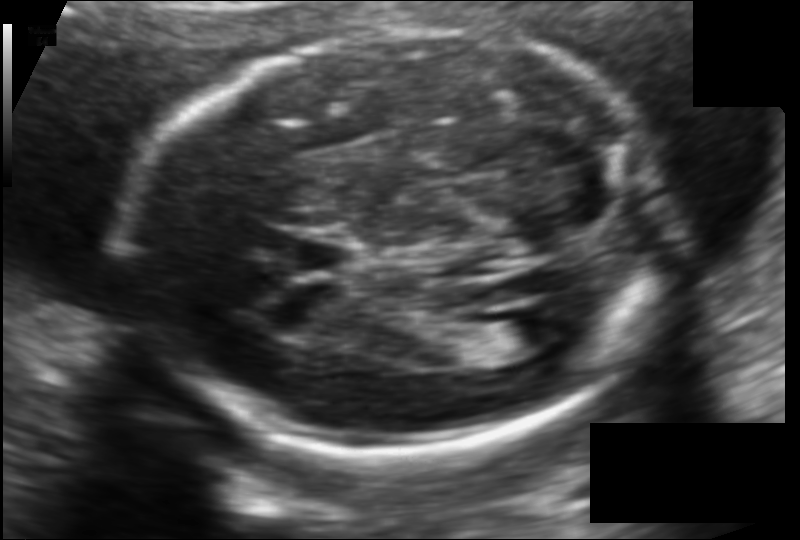
Measure the fetal head circumference shown in this ultrasound image. Image width: 94.7 mm.

Head circumference: 185.4 mm.